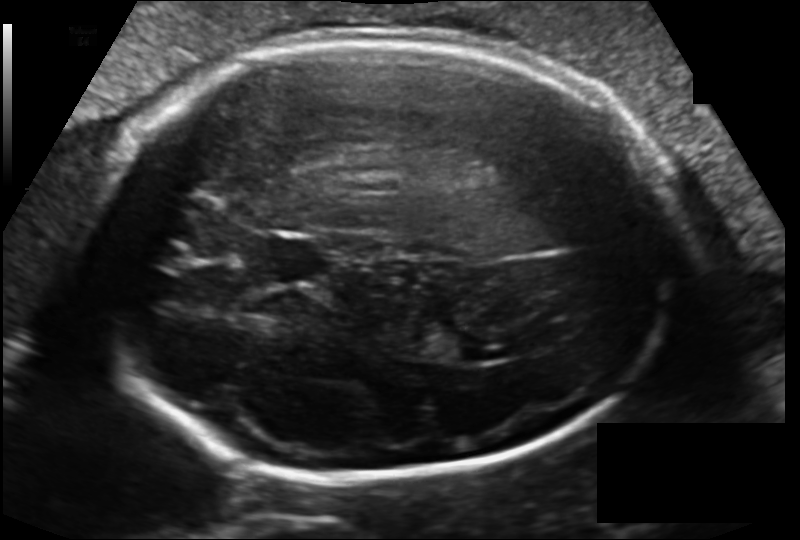
Fetal head ultrasound. Image width: 129.6 mm. Locate the fetal head and, if visible, the cavum septum pellucidum (CSP) and lateral ventricle (LV). Give bounding boxes as [x1,y1,x2,y2].

Head: [90,36,677,478]
CSP: [246,230,331,288]